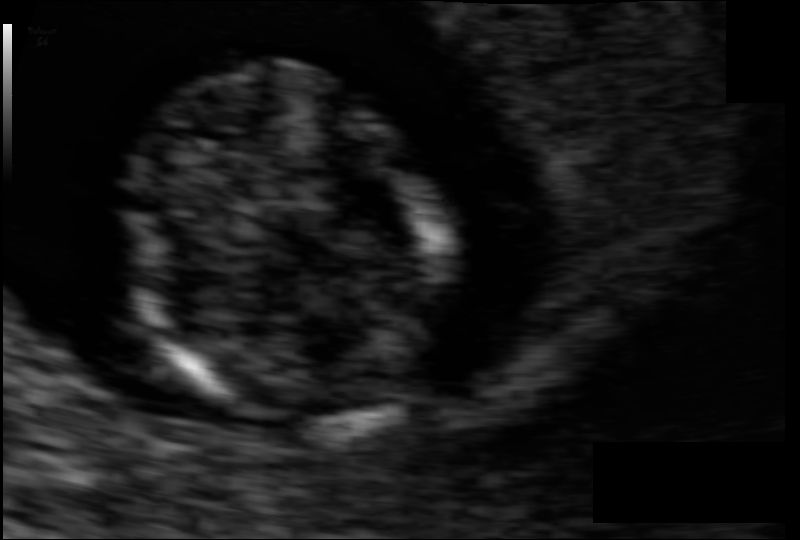
Estimate the fetal head circumference from this 2D ultrasound. Image width: 51.3 mm.

Head circumference: 72.0 mm.